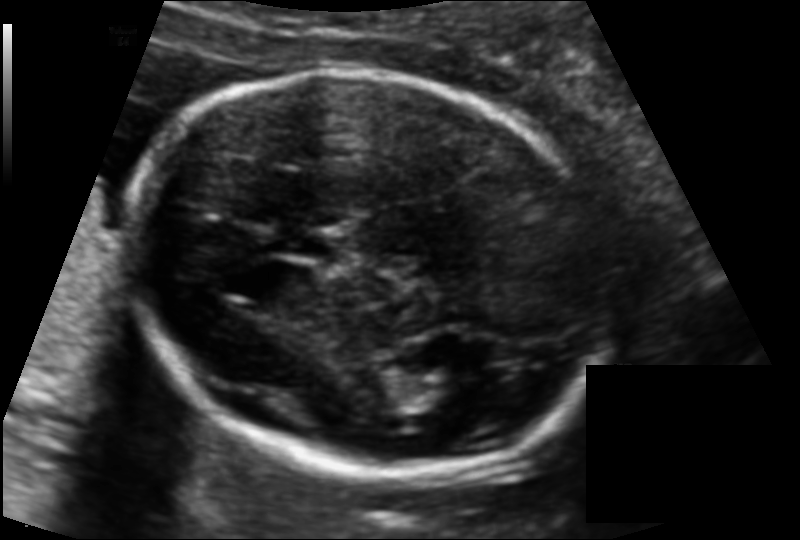
In this fetal head ultrasound, give the bounding box of the fetal head. Image width: 93.1 mm.

[132,73,606,477]